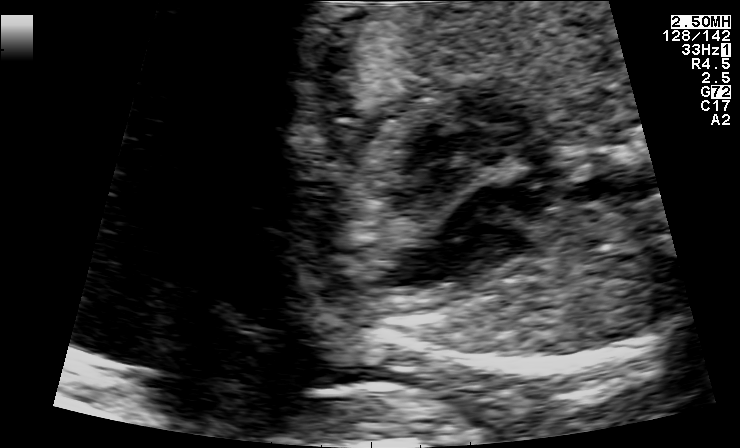
Identify the standard plane in this ultrasound image: fetal abdomen, fetal brain, fetal femur, fetal thorax, maternal cervix, or other. If it's fetal brain and one of the three standard brain planes (trans-thalamic, trans-cerebellum, trans-ventricular), name which.

Fetal thorax